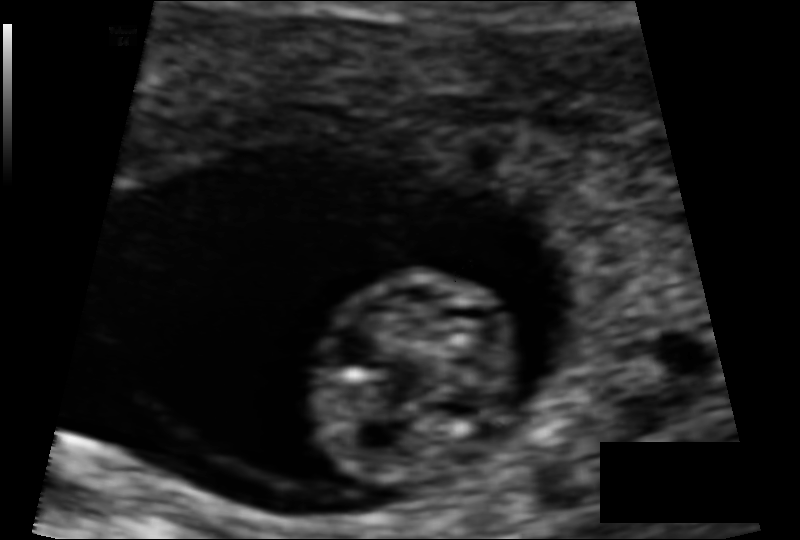
Estimate the fetal head circumference from this 2D ultrasound. Image width: 55.3 mm.

Head circumference: 44.3 mm.